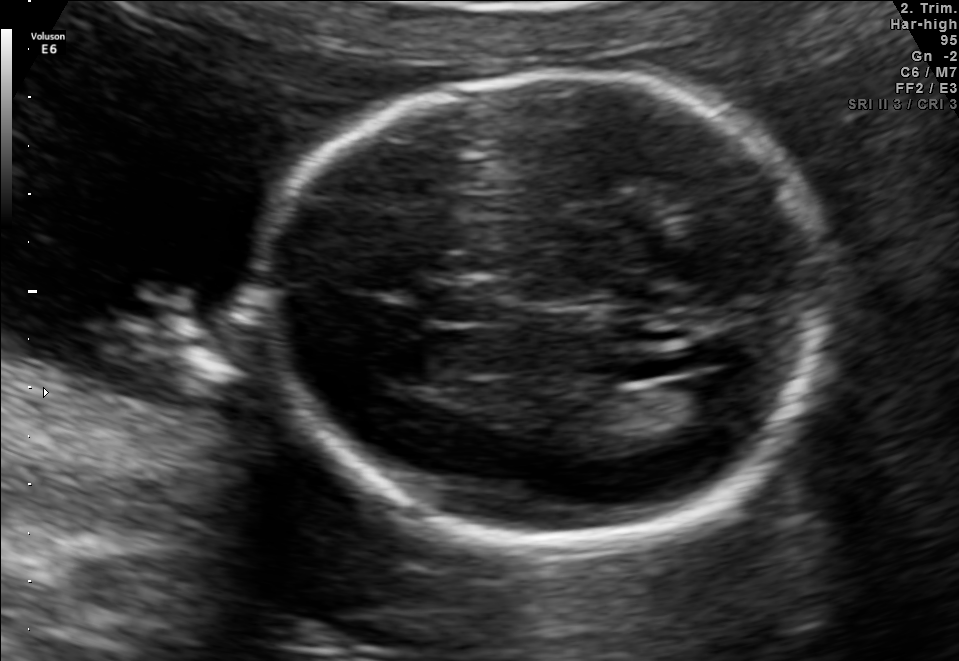
In this fetal brain, trans-ventricular plane, give bounding boxes for the head outline, cavum septum pellucidum (CSP), and lateral ventricle (LV), where visible.

Head: [244,65,855,556]
CSP: [427,290,497,323]
Lateral ventricle: [670,369,750,431]